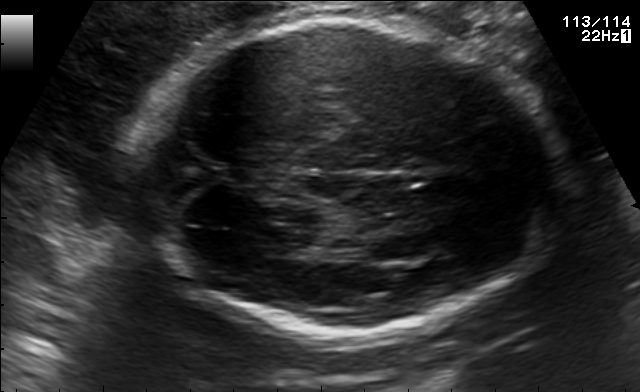
In this fetal brain, trans-thalamic plane, give the bounding box of the fetal head.

[140,21,564,334]